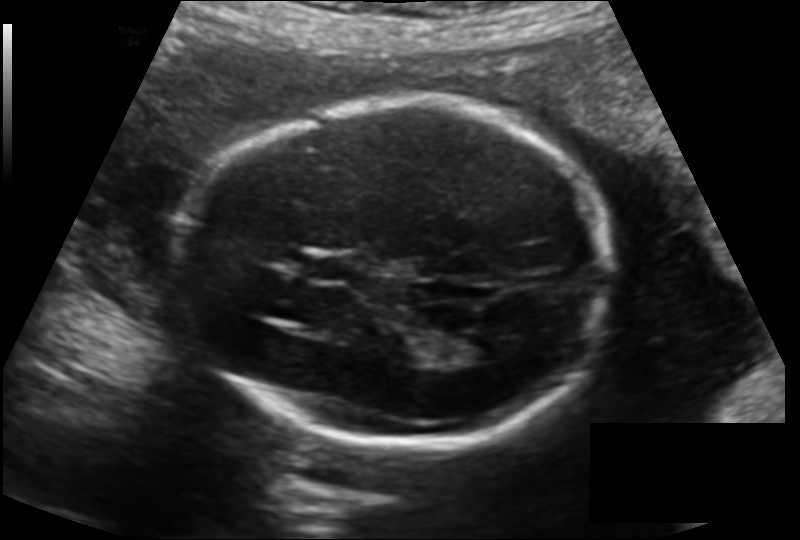
Measure the fetal head circumference shown in this ultrasound image. Image width: 115.3 mm.

Head circumference: 180.7 mm.